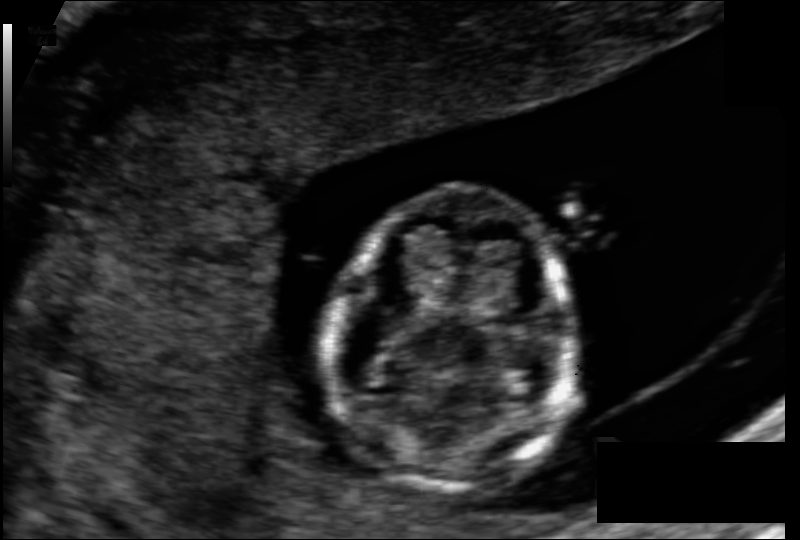
Fetal head ultrasound. Image width: 77.7 mm. Give [x1,y1,x2,y2] bounding boxes for each visible structure among: fetal head, CSP, LV.

Head: [329,190,570,493]